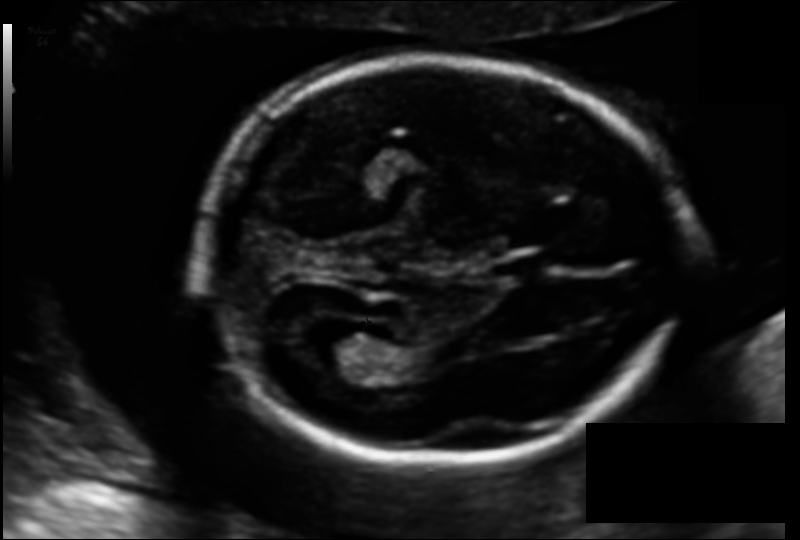
Fetal head ultrasound. Image width: 97.9 mm. Where is the cavum septum pellucidum?

CSP bounding box: [492,251,548,286]